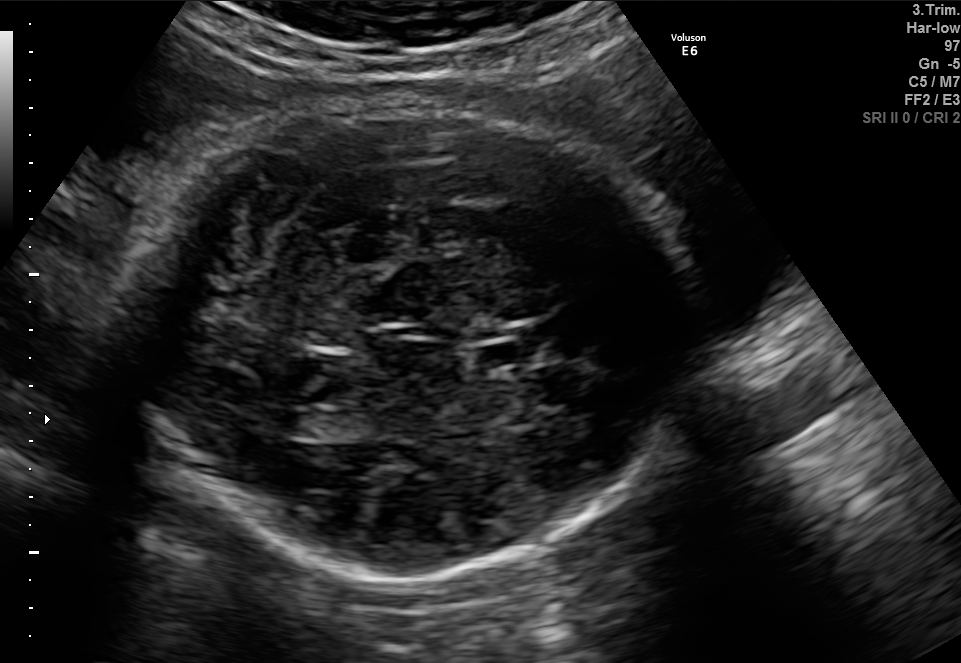
Classify this ultrasound image as one of these — fetal abdomen, fetal brain, fetal femur, fetal thorax, maternal cervix, or other. If it's fetal brain and one of the three standard brain planes (trans-thalamic, trans-cerebellum, trans-ventricular), name which.

Fetal brain (trans-ventricular plane)